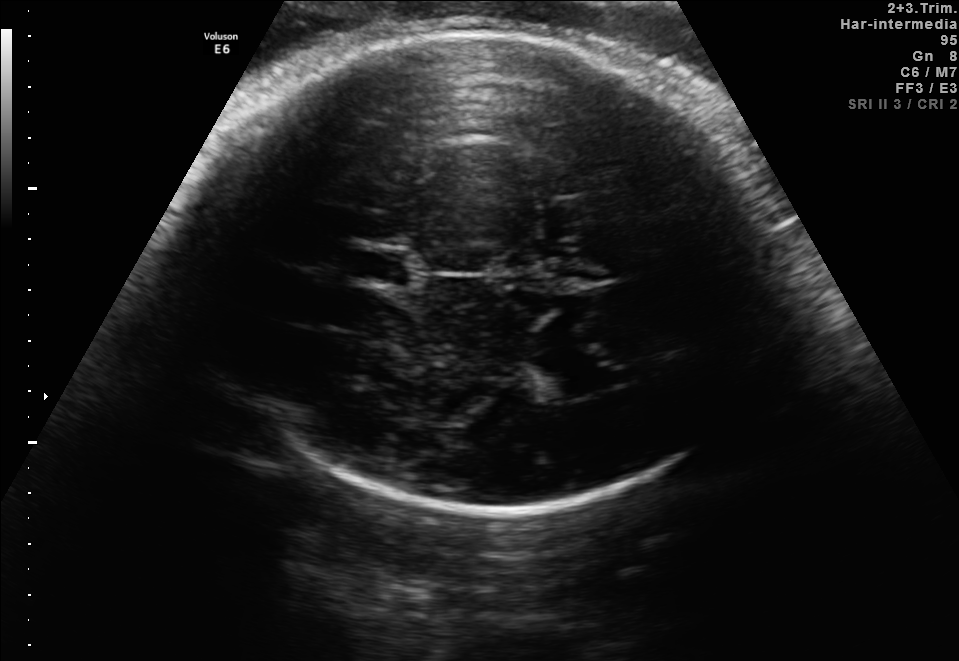
This is a 2D ultrasound frame. Does it show fetal abdomen, fetal brain, fetal femur, fetal thorax, maternal cervix, or other? If it's fetal brain and one of the three standard brain planes (trans-thalamic, trans-cerebellum, trans-ventricular), name which.

Fetal brain (trans-thalamic plane)